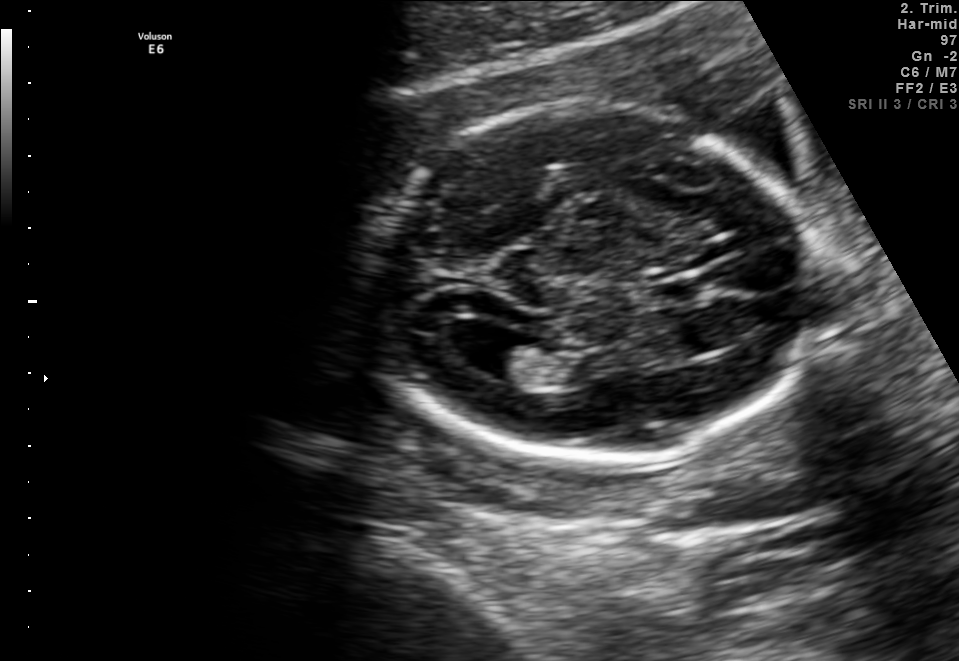
Fetal brain, trans-ventricular plane. Where is the fetal head?

Head bounding box: [358,104,831,475]